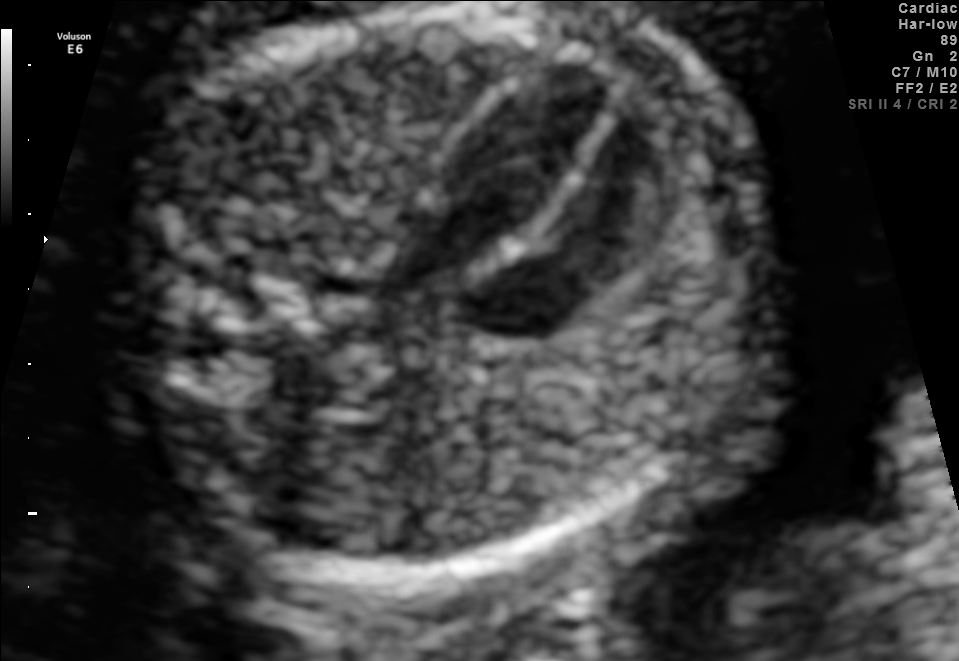
This is a 2D ultrasound frame. Does it show fetal abdomen, fetal brain, fetal femur, fetal thorax, maternal cervix, or other? If it's fetal brain and one of the three standard brain planes (trans-thalamic, trans-cerebellum, trans-ventricular), name which.

Fetal thorax